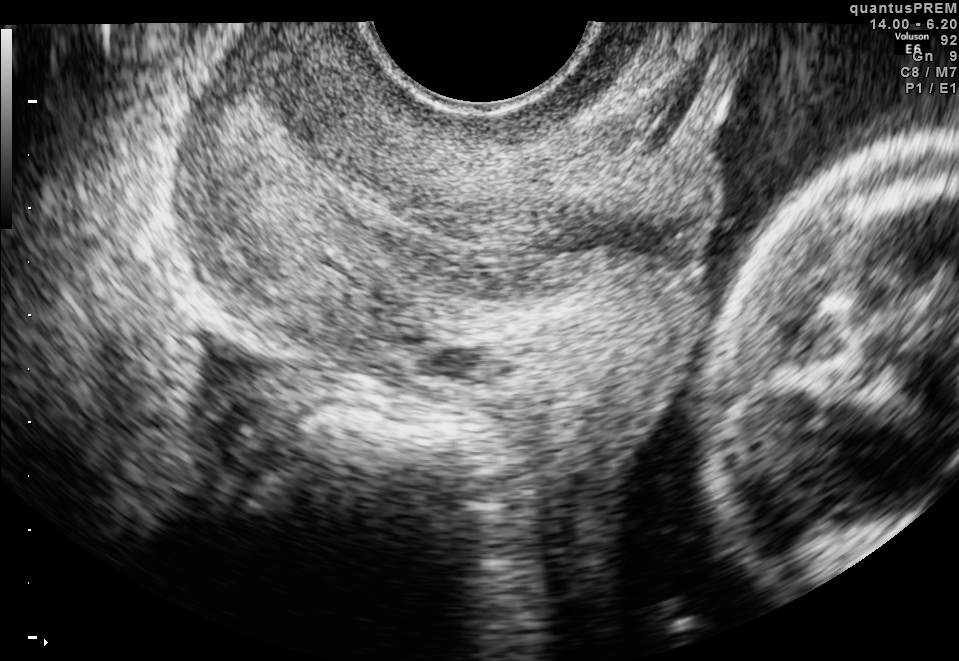
Classify this ultrasound image as one of these — fetal abdomen, fetal brain, fetal femur, fetal thorax, maternal cervix, or other. If it's fetal brain and one of the three standard brain planes (trans-thalamic, trans-cerebellum, trans-ventricular), name which.

Maternal cervix